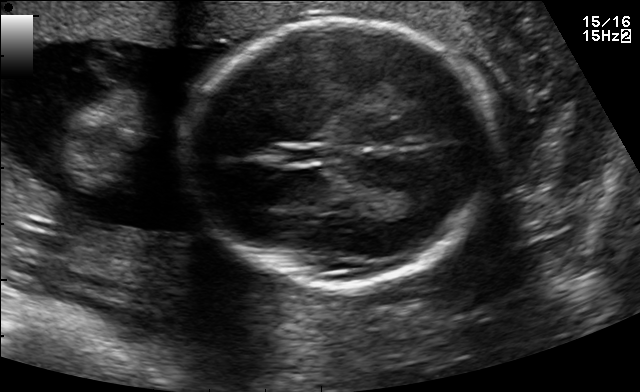
Classify this ultrasound image as one of these — fetal abdomen, fetal brain, fetal femur, fetal thorax, maternal cervix, or other. If it's fetal brain and one of the three standard brain planes (trans-thalamic, trans-cerebellum, trans-ventricular), name which.

Fetal brain (trans-thalamic plane)